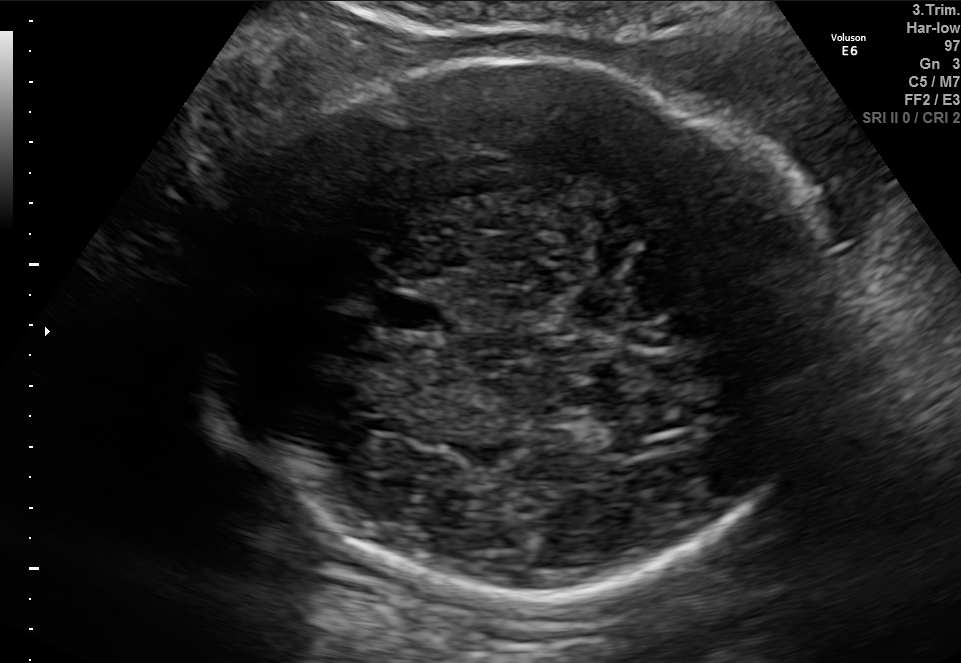
Fetal brain, trans-thalamic plane. Where is the cavum septum pellucidum?

CSP bounding box: [376,292,453,332]